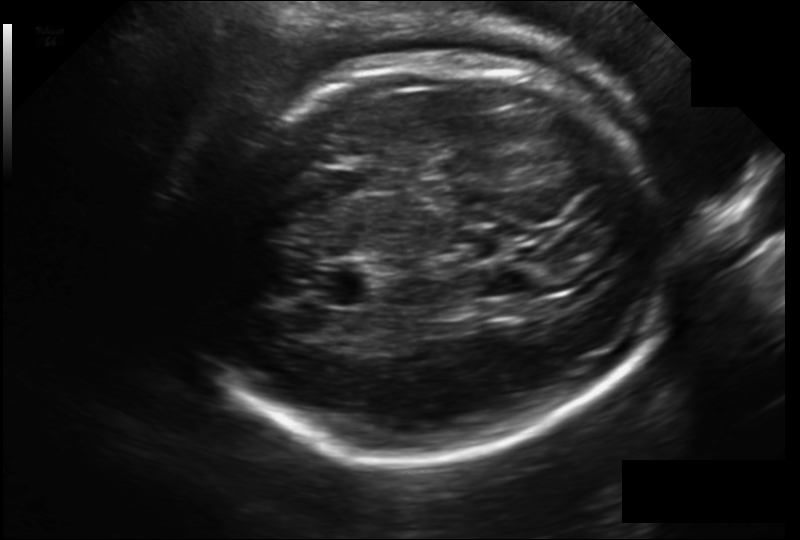
Estimate the fetal head circumference from this 2D ultrasound.

Head circumference: 286.5 mm (image width 162.0 mm).